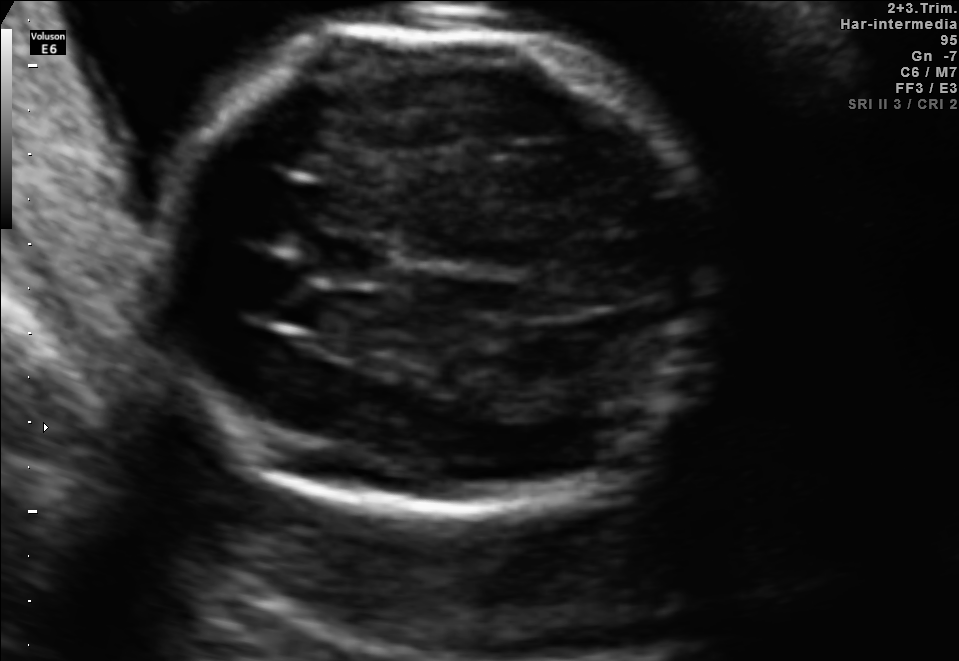
Fetal brain, trans-thalamic plane. Give [x1,y1,x2,y2] bounding boxes for each visible structure among: fetal head, CSP, LV.

Head: [143,26,710,519]
CSP: [312,235,388,282]